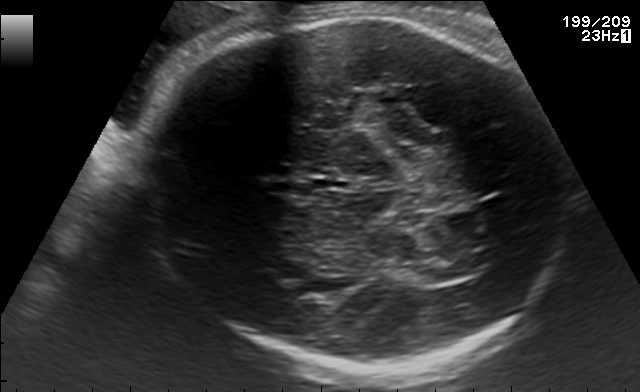
Fetal brain, trans-thalamic plane. Locate the fetal head and, if visible, the cavum septum pellucidum (CSP) and lateral ventricle (LV). Give bounding boxes as [x1,y1,x2,y2].

Head: [146,14,565,372]
Lateral ventricle: [416,257,473,288]